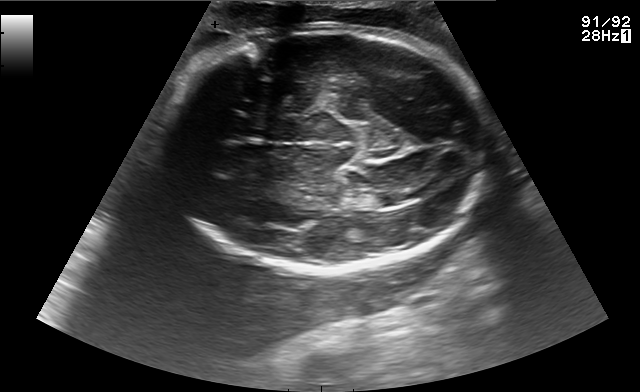
Fetal brain, trans-thalamic plane. Locate the fetal head.

Head: [160,25,493,273]